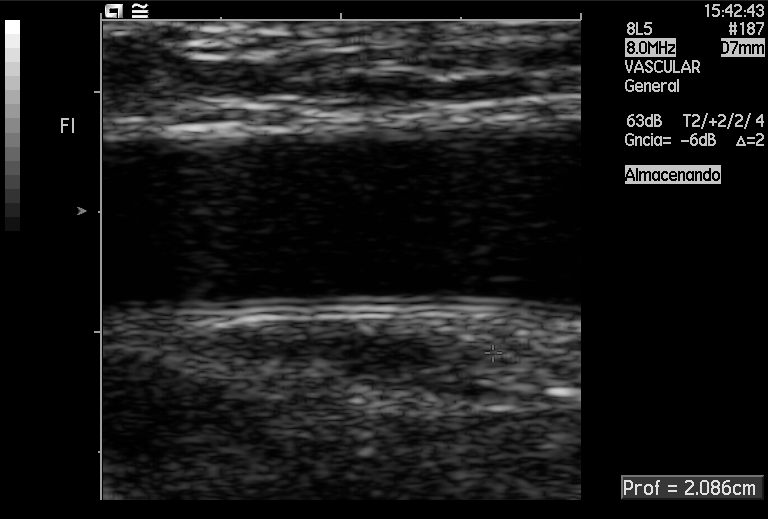
Which standard ultrasound plane is shown: fetal abdomen, fetal brain, fetal femur, fetal thorax, maternal cervix, or other? If it's fetal brain and one of the three standard brain planes (trans-thalamic, trans-cerebellum, trans-ventricular), name which.

Other